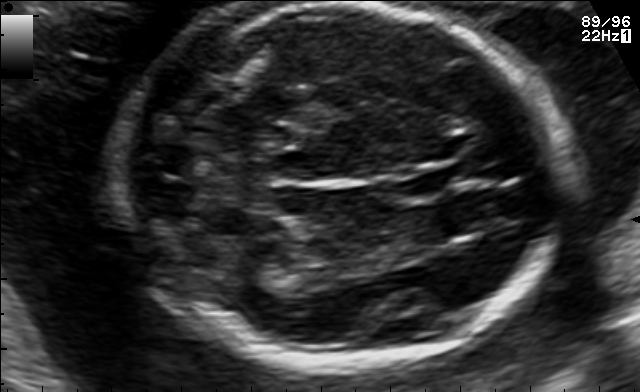
Fetal brain, trans-thalamic plane. Locate the fetal head.

Head: [115,2,558,365]